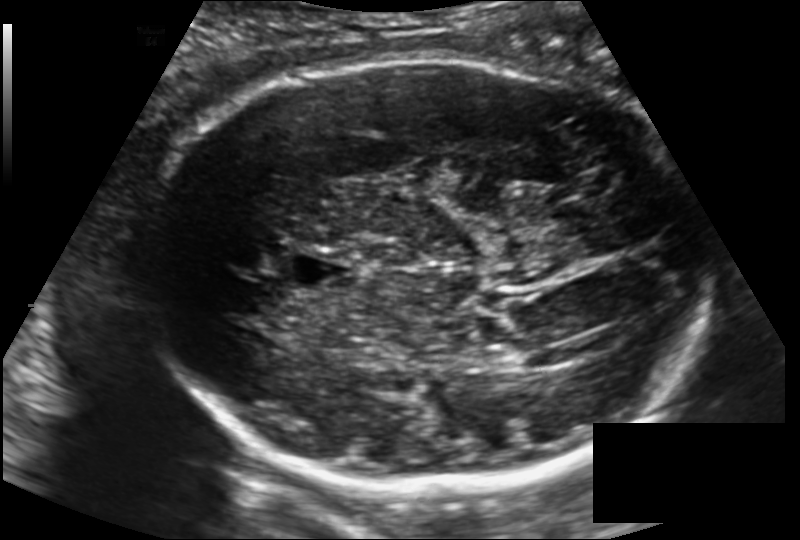
From this fetal ultrasound, estimate the head circumference (image width 136.5 mm).

Head circumference: 272.1 mm.